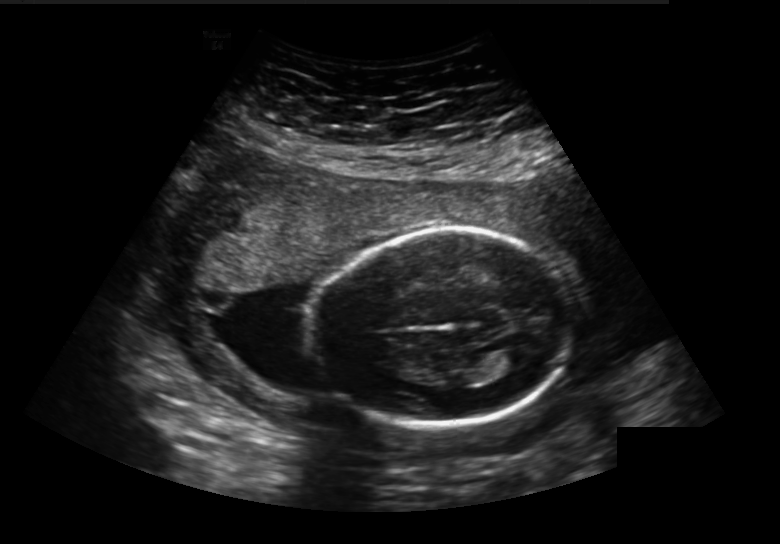
Fetal head ultrasound. Image width: 184.0 mm. Locate the fetal head.

Head: [314,230,572,428]